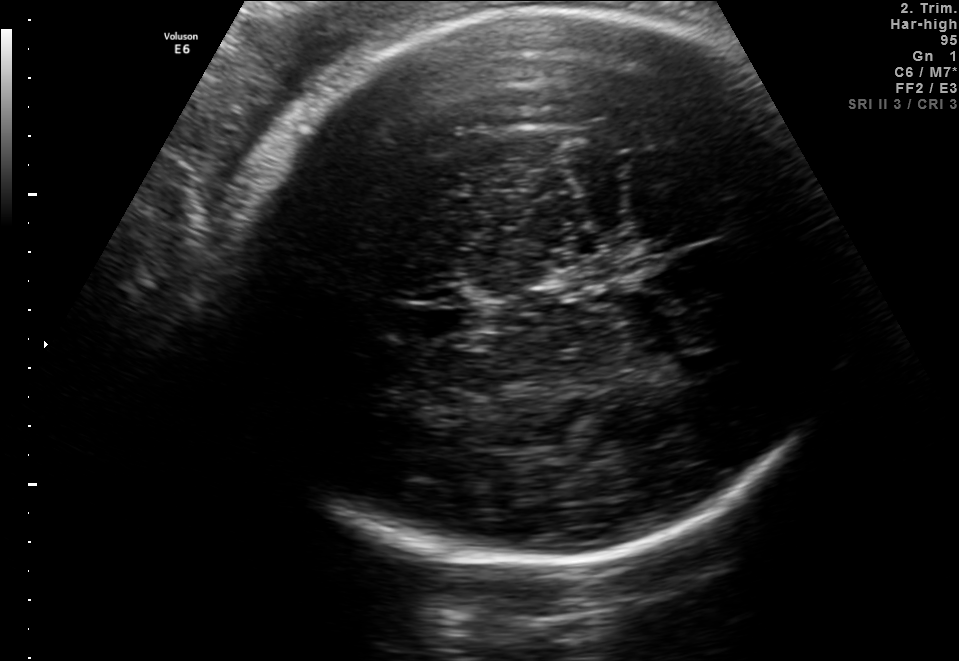
In this fetal brain, trans-thalamic plane, give the bounding box of the cavum septum pellucidum.

[402,302,483,342]